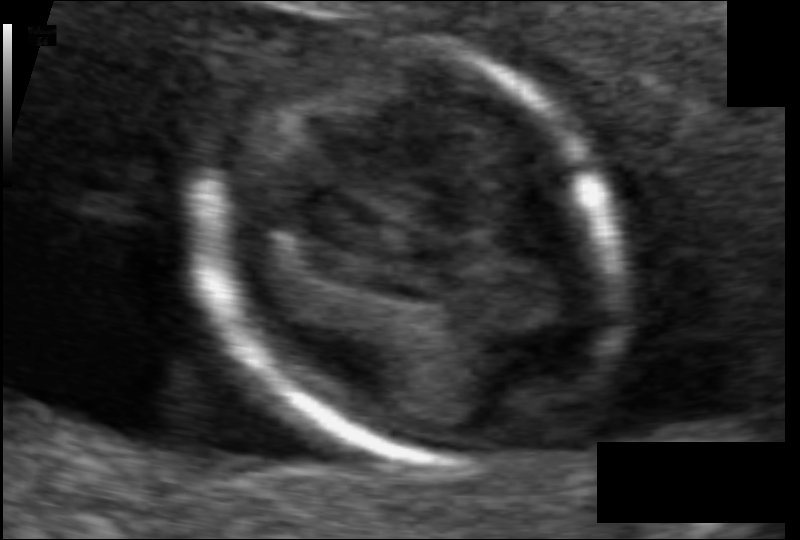
Fetal head ultrasound. Image width: 48.9 mm. Locate the fetal head.

Head: [215,36,620,465]